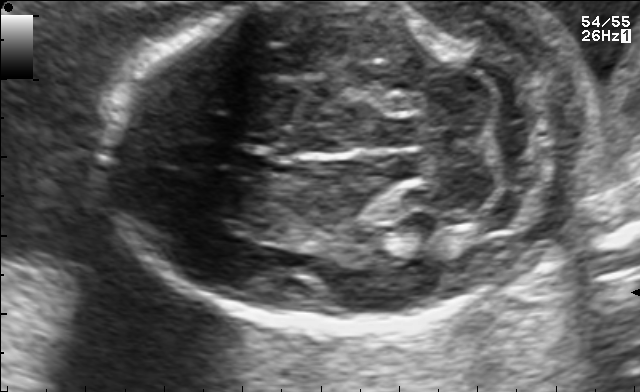
Fetal brain, trans-cerebellum plane. Locate the fetal head.

Head: [101,2,592,327]